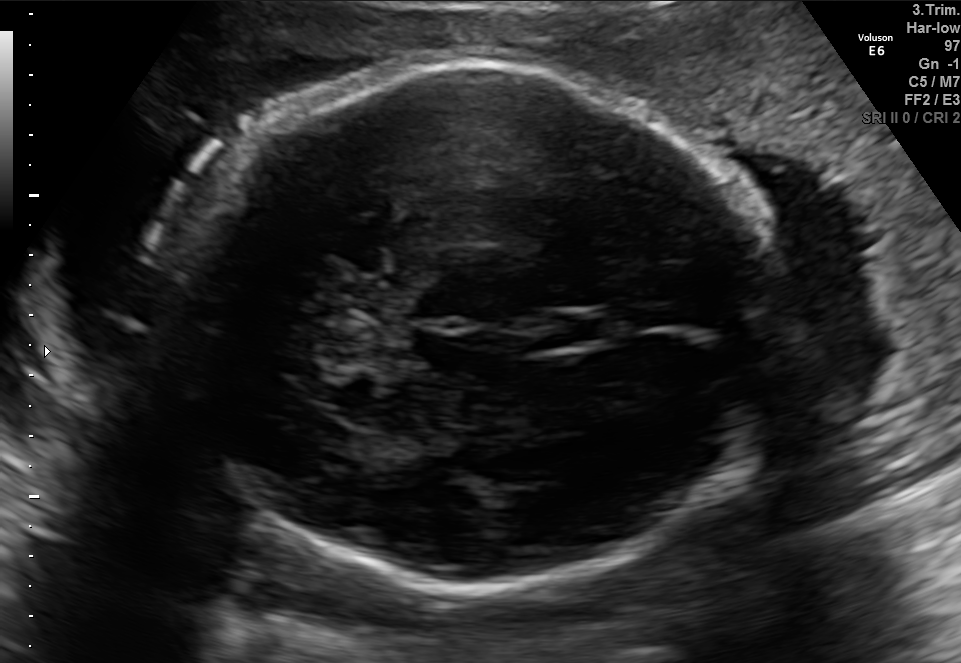
Fetal brain, trans-thalamic plane. Where is the fetal head?

Head bounding box: [162,66,777,587]